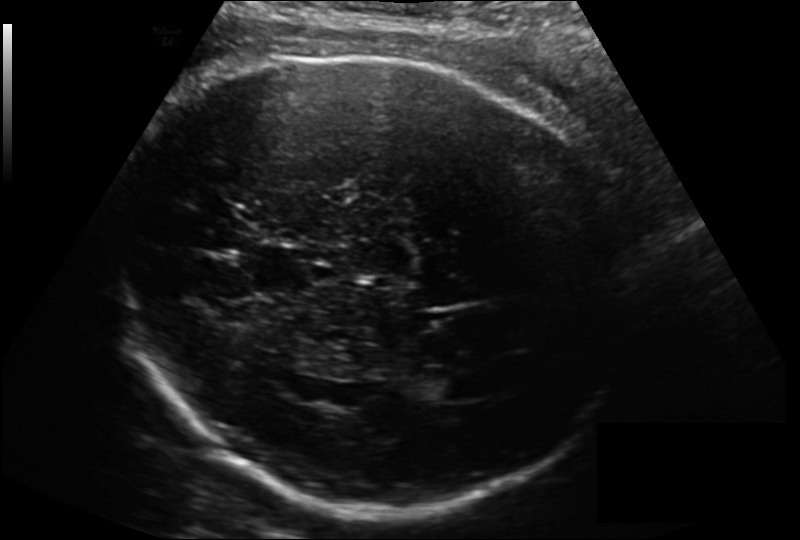
Estimate the fetal head circumference from this 2D ultrasound.

Head circumference: 307.0 mm (image width 159.6 mm).